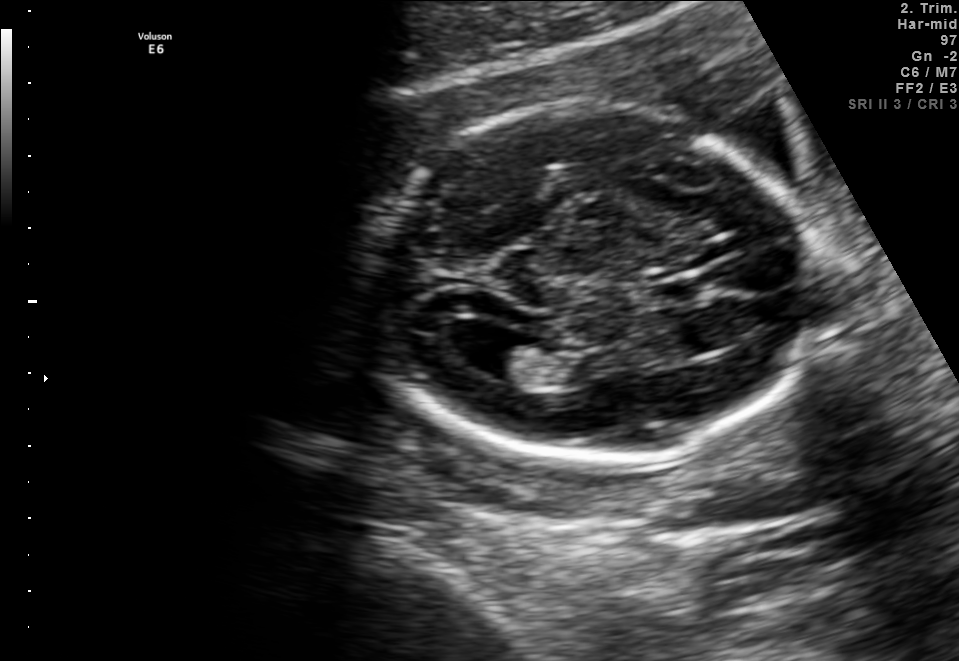
In this fetal brain, trans-ventricular plane, give the bounding box of the lateral ventricle.

[453,315,535,385]